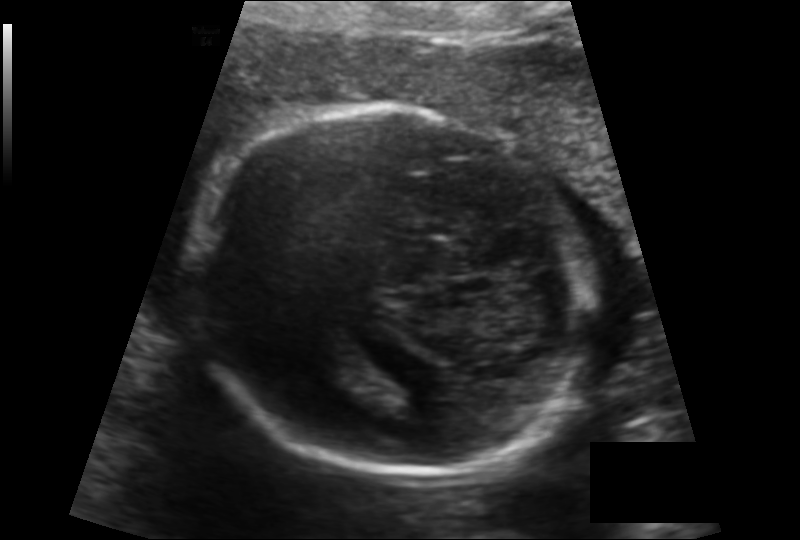
Measure the fetal head circumference shown in this ultrasound image. Image width: 113.4 mm.

Head circumference: 178.0 mm.